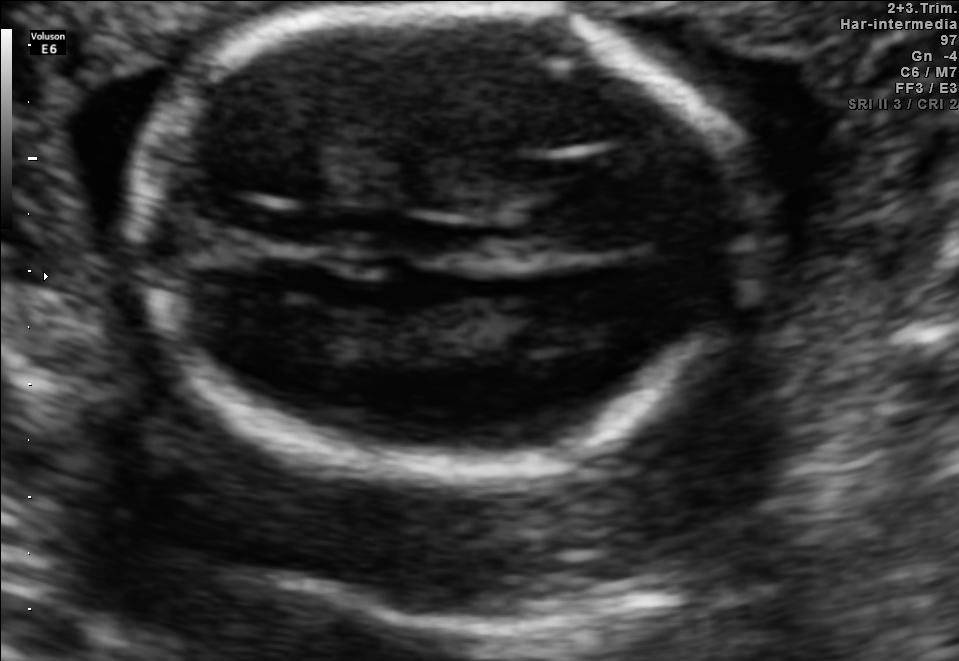
Fetal brain, trans-thalamic plane. Locate the fetal head.

Head: [134,9,765,480]